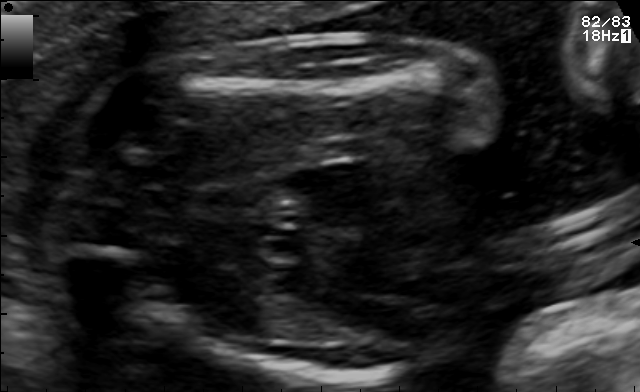
This is a 2D ultrasound frame. Does it show fetal abdomen, fetal brain, fetal femur, fetal thorax, maternal cervix, or other? If it's fetal brain and one of the three standard brain planes (trans-thalamic, trans-cerebellum, trans-ventricular), name which.

Fetal femur